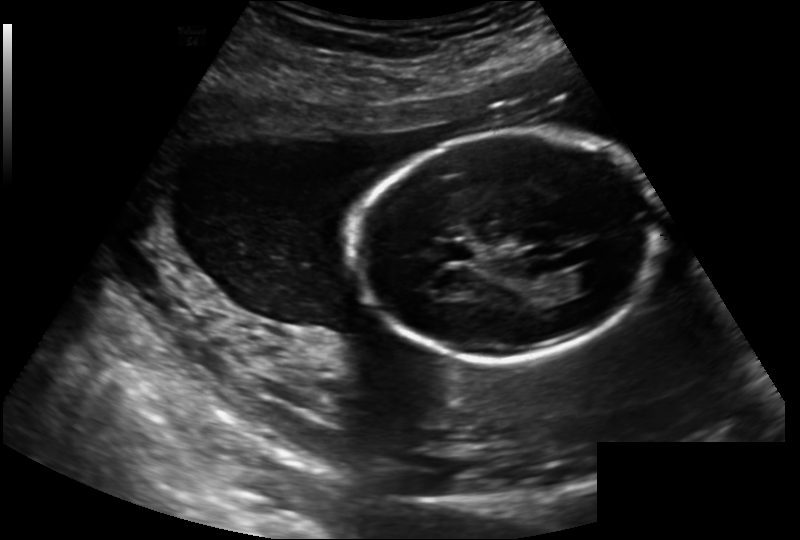
In this fetal head ultrasound, give bounding boxes for the head outline, cavum septum pellucidum (CSP), and lateral ventricle (LV), where visible. Image width: 161.7 mm.

Head: [354,131,665,359]
CSP: [431,237,475,265]
Lateral ventricle: [559,262,606,298]